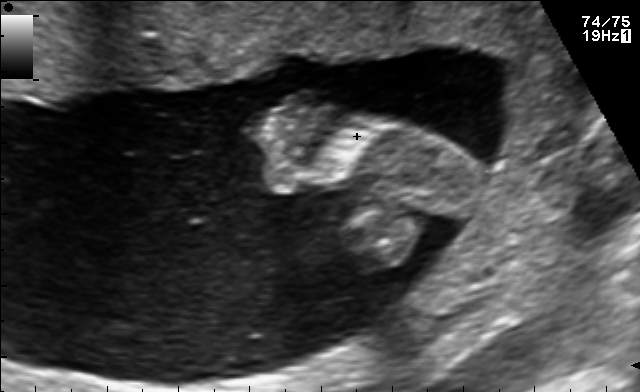
Identify the standard plane in this ultrasound image: fetal abdomen, fetal brain, fetal femur, fetal thorax, maternal cervix, or other. If it's fetal brain and one of the three standard brain planes (trans-thalamic, trans-cerebellum, trans-ventricular), name which.

Other